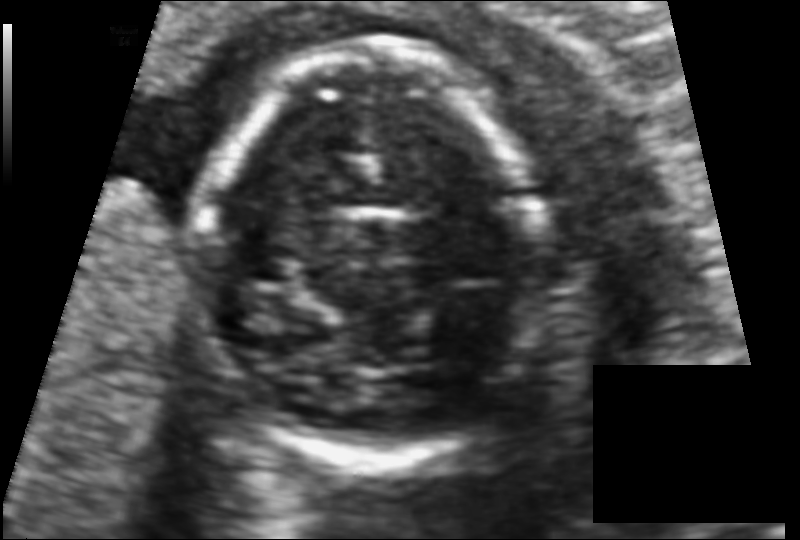
Fetal head ultrasound. Image width: 74.5 mm. Locate the fetal head and, if visible, the cavum septum pellucidum (CSP) and lateral ventricle (LV). Give bounding boxes as [x1,y1,x2,y2].

Head: [205,42,541,457]